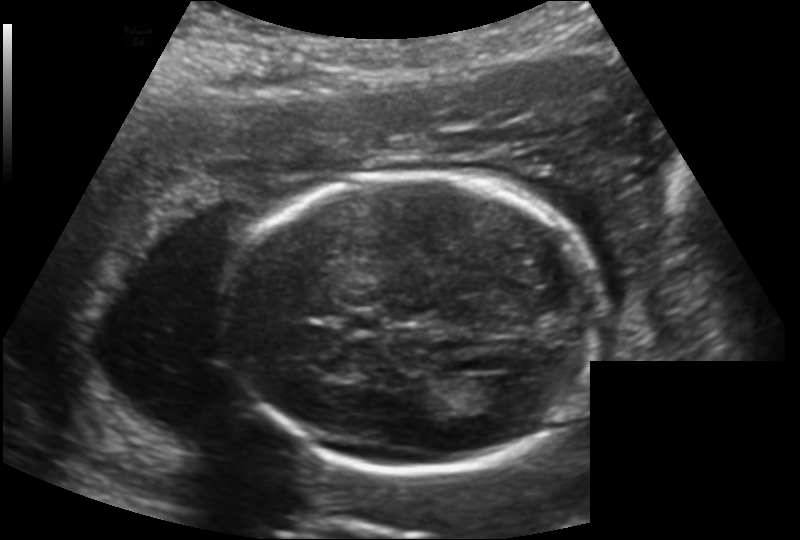
What is the fetal head circumference? Image width is 135.0 mm.

184.8 mm